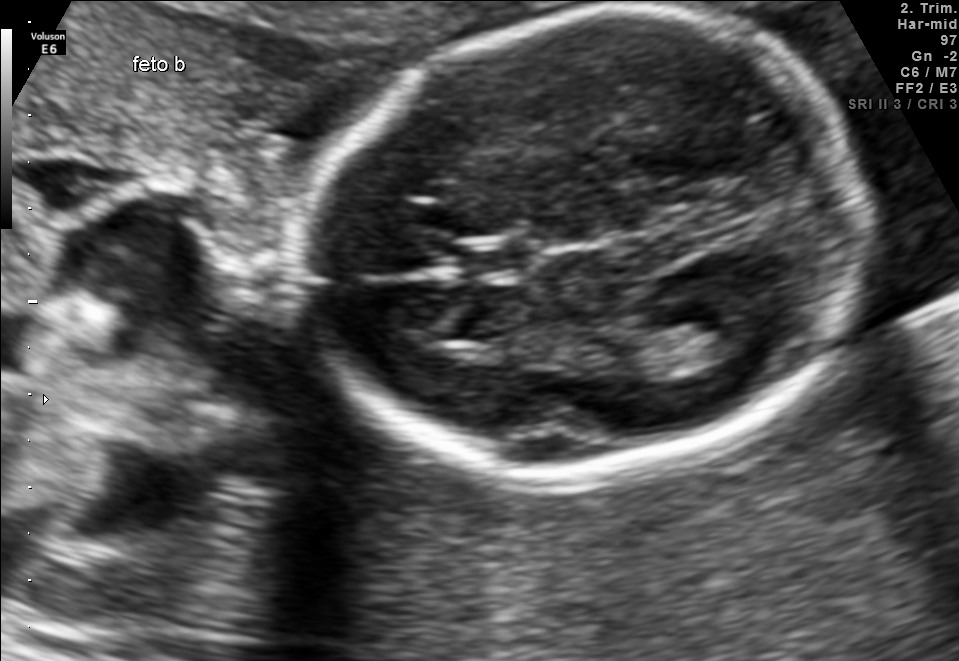
Fetal brain, trans-thalamic plane. Locate the lateral ventricle.

Lateral ventricle: [668,306,758,374]